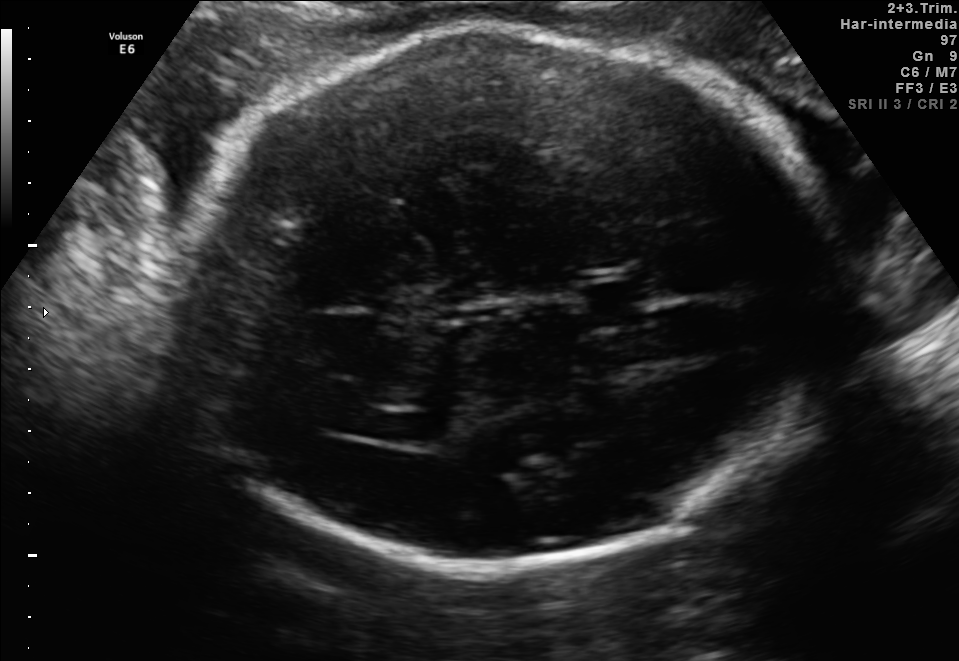
Fetal brain, trans-ventricular plane. Where is the cavum septum pellucidum?

CSP bounding box: [566,267,680,335]